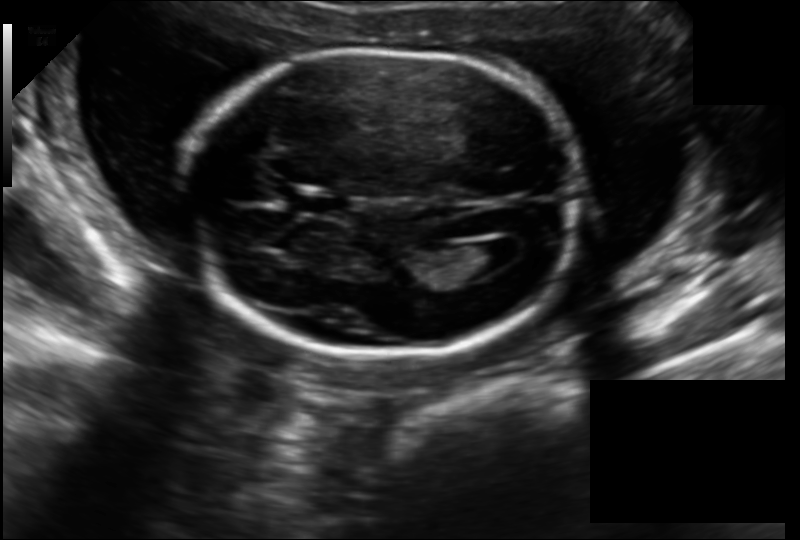
What is the fetal head circumference? Image width is 125.8 mm.

180.4 mm